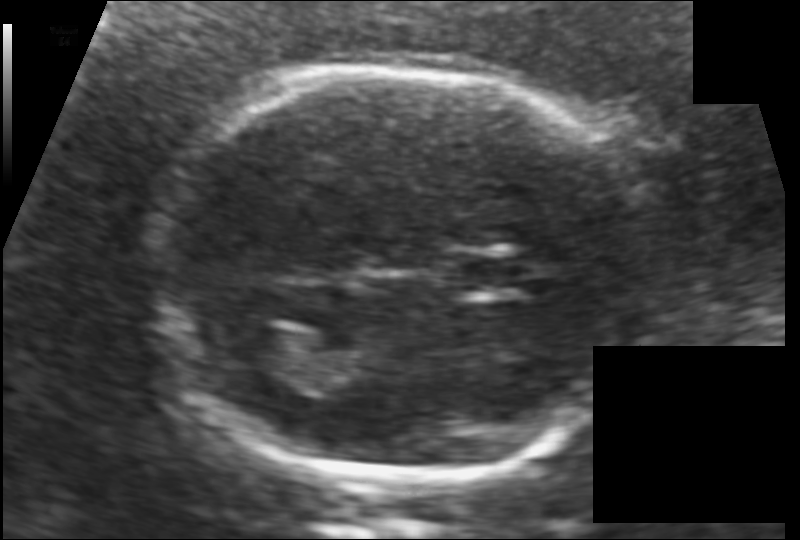
In this fetal head ultrasound, give bounding boxes for the head outline, cavum septum pellucidum (CSP), and lateral ventricle (LV), where visible. Image width: 94.0 mm.

Head: [153,65,646,486]
CSP: [453,254,522,295]
Lateral ventricle: [220,315,300,376]